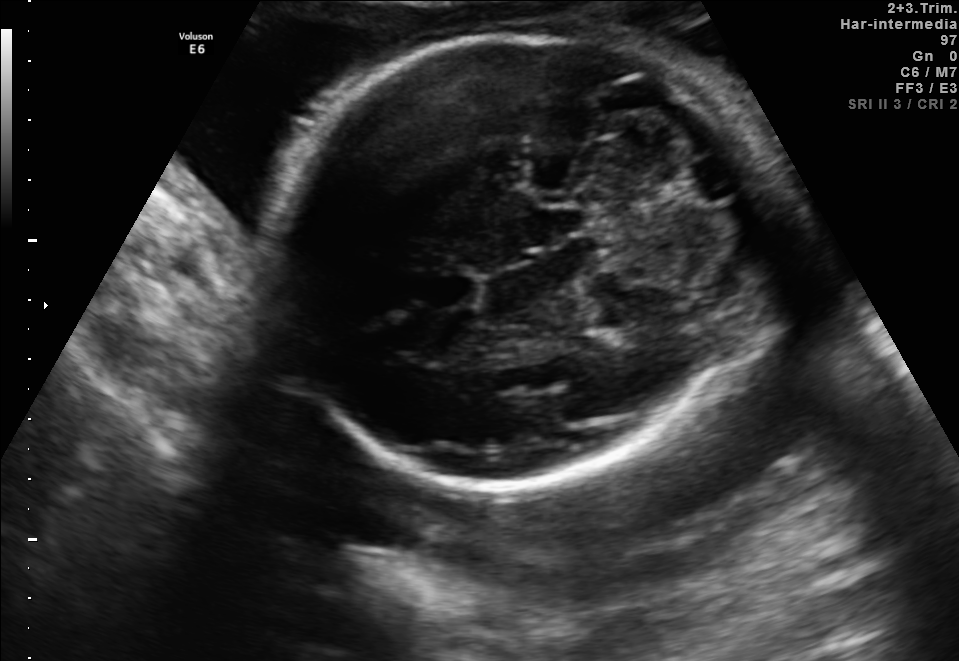
Which standard ultrasound plane is shown: fetal abdomen, fetal brain, fetal femur, fetal thorax, maternal cervix, or other? If it's fetal brain and one of the three standard brain planes (trans-thalamic, trans-cerebellum, trans-ventricular), name which.

Fetal brain (trans-cerebellum plane)